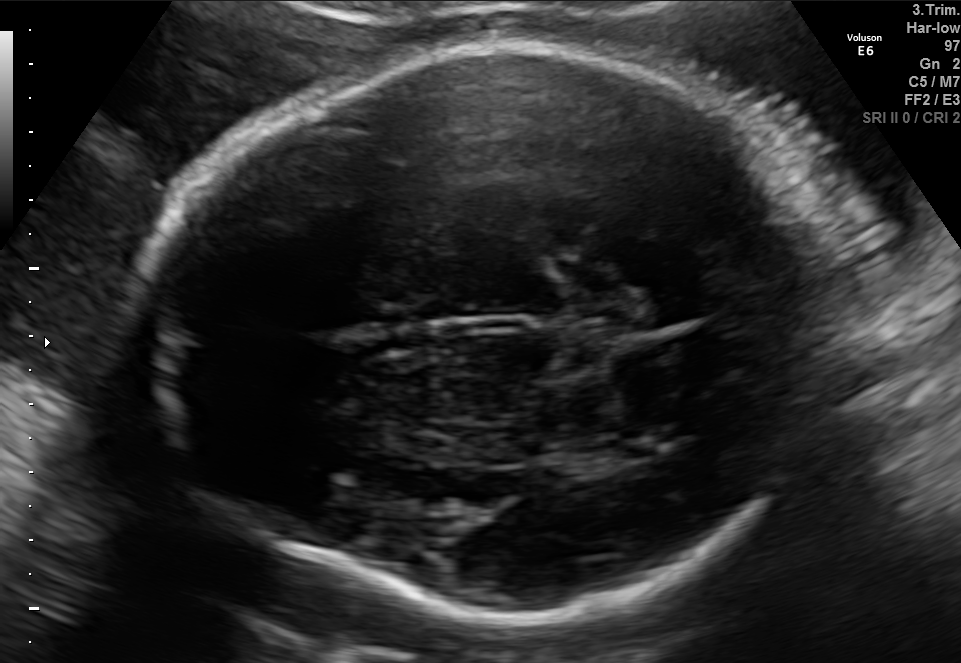
In this fetal brain, trans-thalamic plane, give the bounding box of the fetal head.

[137,42,852,621]